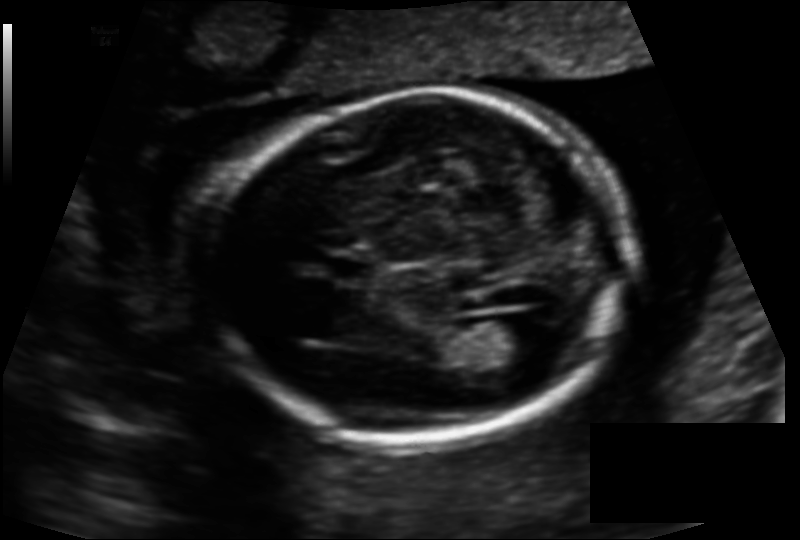
In this fetal head ultrasound, give bounding boxes for the head outline, cavum septum pellucidum (CSP), and lateral ventricle (LV), where visible. Image width: 107.3 mm.

Head: [205,93,628,444]
CSP: [329,257,374,282]
Lateral ventricle: [491,306,559,363]